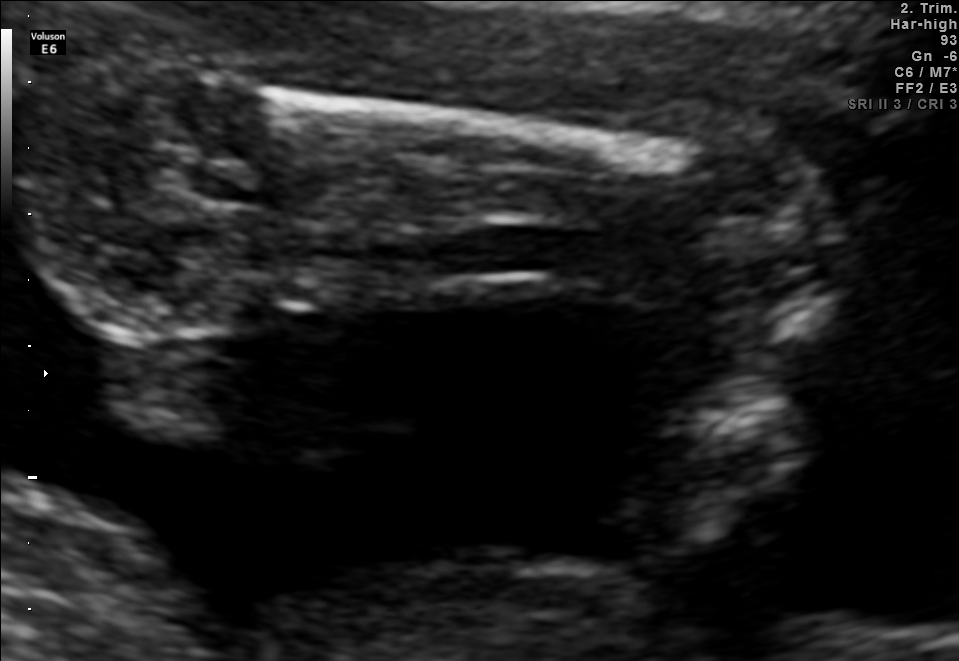
Classify this ultrasound image as one of these — fetal abdomen, fetal brain, fetal femur, fetal thorax, maternal cervix, or other. If it's fetal brain and one of the three standard brain planes (trans-thalamic, trans-cerebellum, trans-ventricular), name which.

Fetal femur